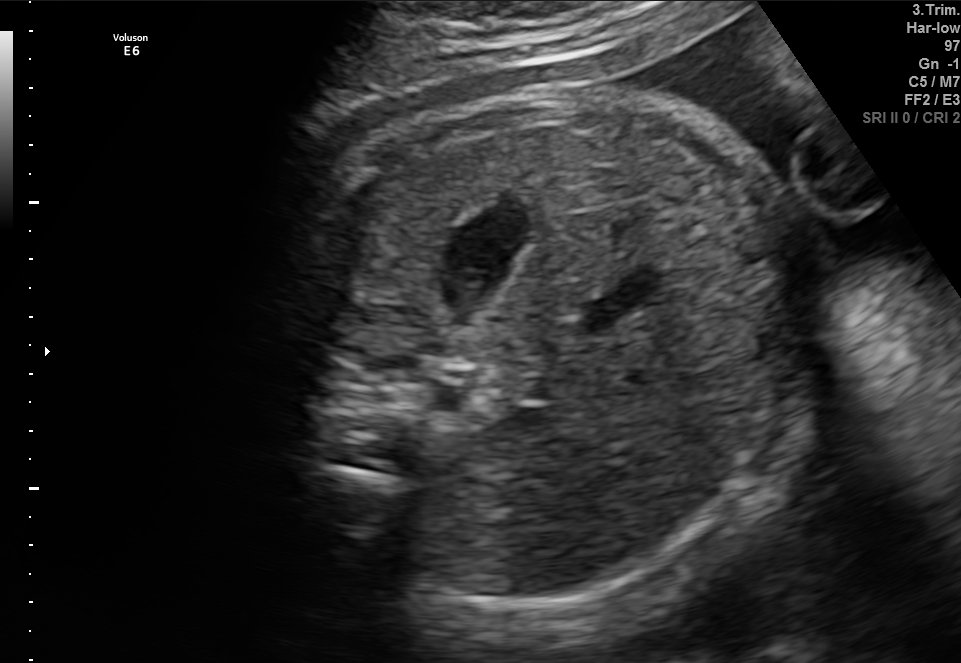
Which standard ultrasound plane is shown: fetal abdomen, fetal brain, fetal femur, fetal thorax, maternal cervix, or other? If it's fetal brain and one of the three standard brain planes (trans-thalamic, trans-cerebellum, trans-ventricular), name which.

Fetal abdomen